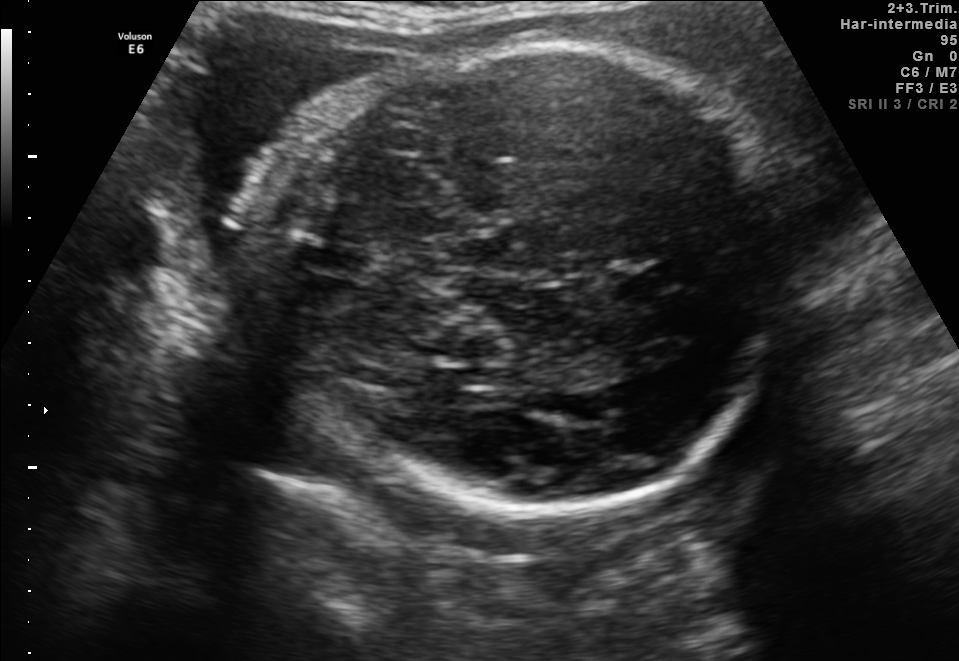
Fetal brain, trans-thalamic plane. Locate the cavum septum pellucidum.

CSP: [611,263,673,300]